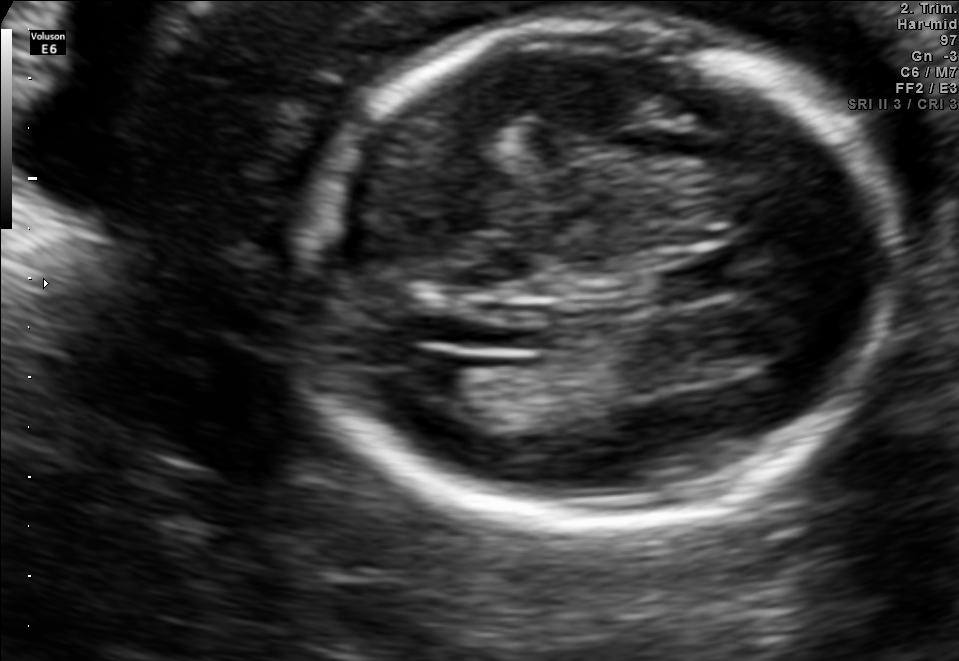
Fetal brain, trans-ventricular plane. Where is the fetal head?

Head bounding box: [285,10,914,539]